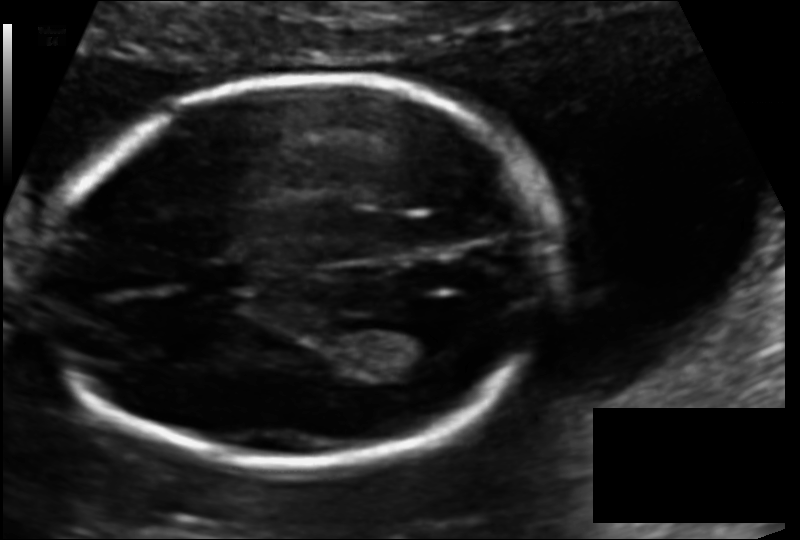
Fetal head ultrasound. Image width: 90.5 mm. Where is the fetal head?

Head bounding box: [53,79,549,466]